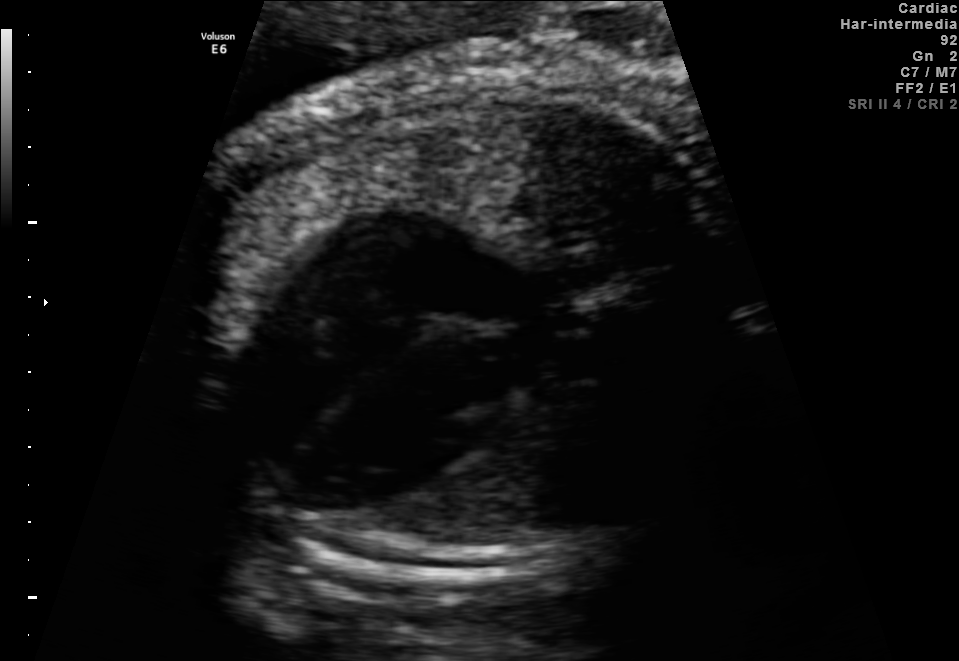
Which standard ultrasound plane is shown: fetal abdomen, fetal brain, fetal femur, fetal thorax, maternal cervix, or other? If it's fetal brain and one of the three standard brain planes (trans-thalamic, trans-cerebellum, trans-ventricular), name which.

Fetal thorax